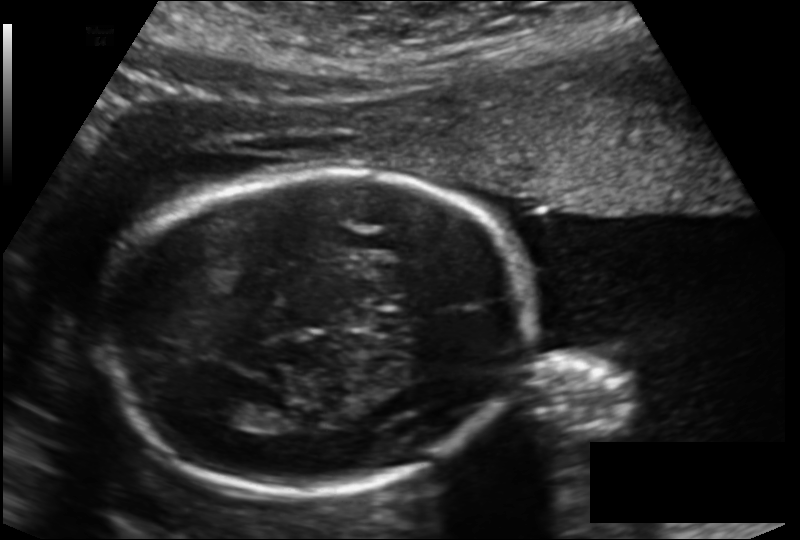
Measure the fetal head circumference shown in this ultrasound image. Image width: 123.8 mm.

Head circumference: 183.0 mm.